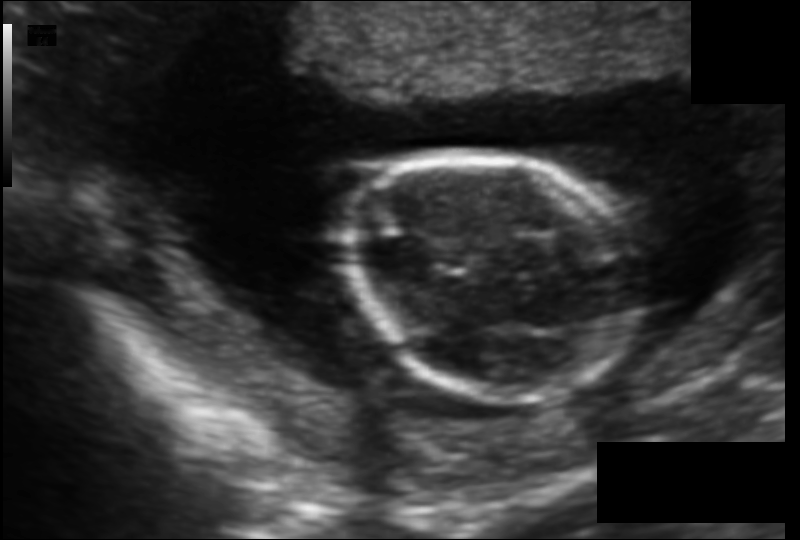
In this fetal head ultrasound, give bounding boxes for the head outline, cavum septum pellucidum (CSP), and lateral ventricle (LV), where visible. Image width: 92.1 mm.

Head: [347,149,643,403]